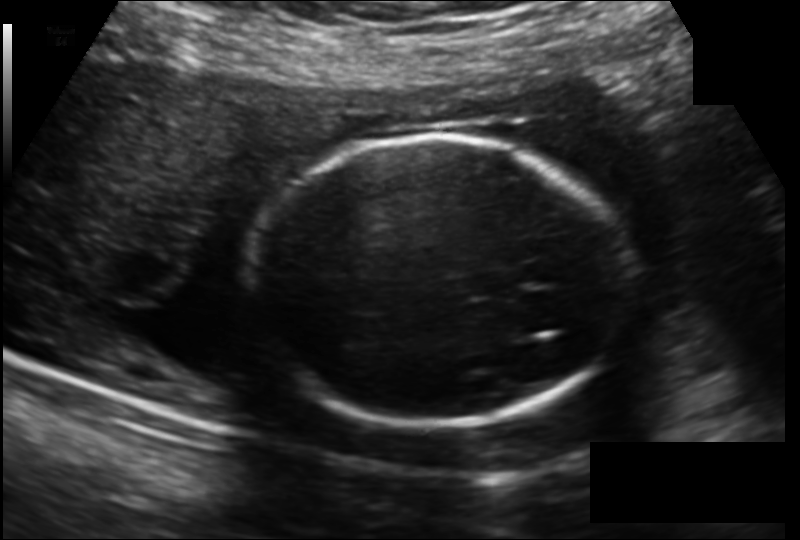
Fetal head ultrasound. Image width: 132.5 mm. Locate the fetal head.

Head: [251,140,624,426]